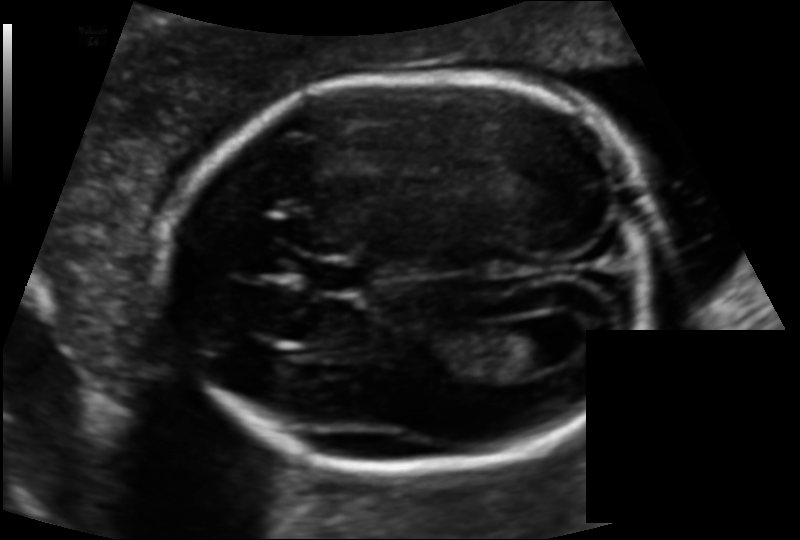
Fetal head ultrasound. Image width: 95.5 mm. Where is the fetal head?

Head bounding box: [165,74,655,473]